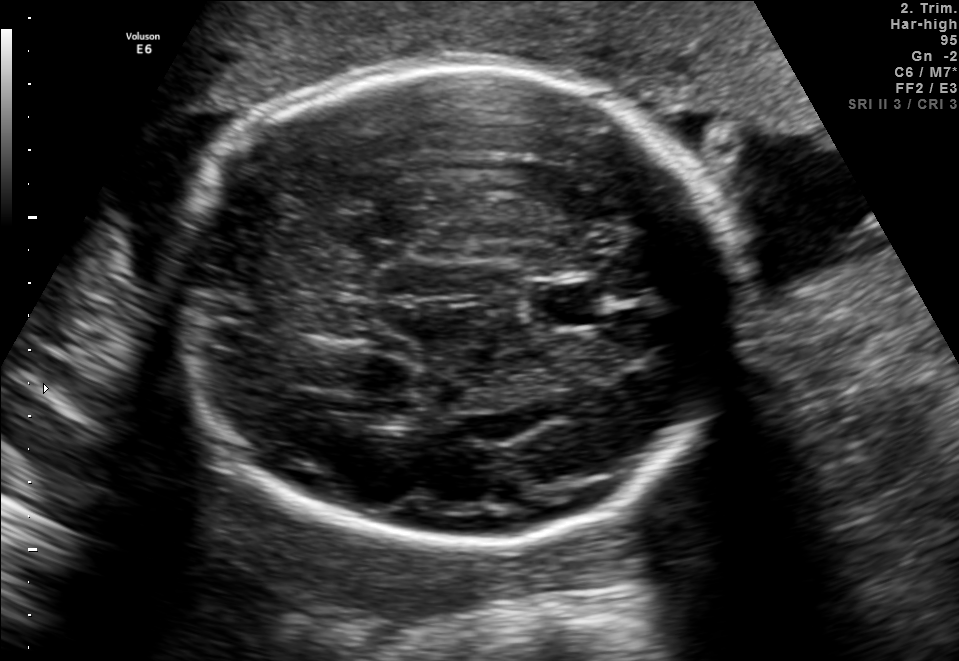
Fetal brain, trans-thalamic plane. Locate the lateral ventricle.

Lateral ventricle: [351,397,422,428]